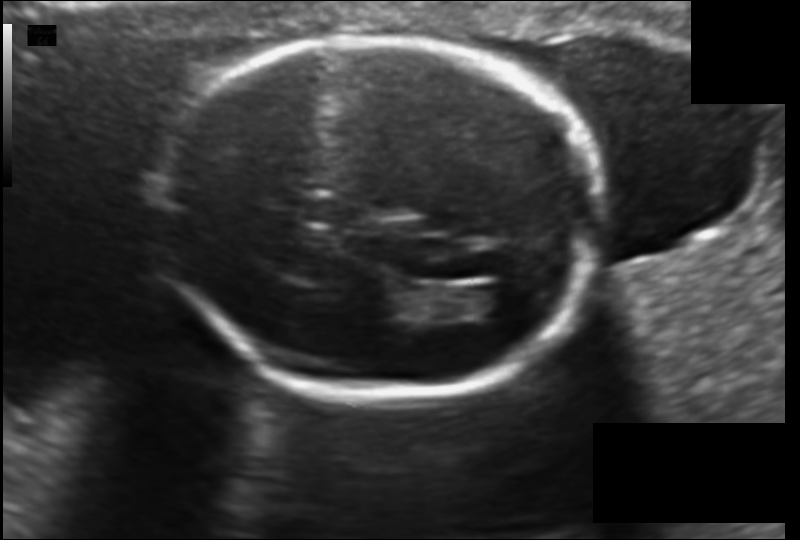
Fetal head ultrasound. Image width: 104.2 mm. Where is the lateral ventricle?

Lateral ventricle bounding box: [469,284,521,320]